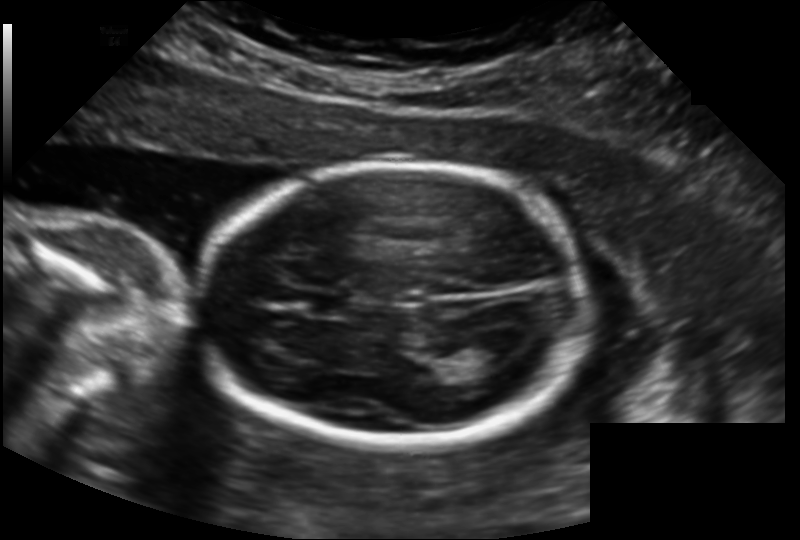
Fetal head ultrasound. Image width: 126.2 mm. Where is the fetal head?

Head bounding box: [200,163,590,448]